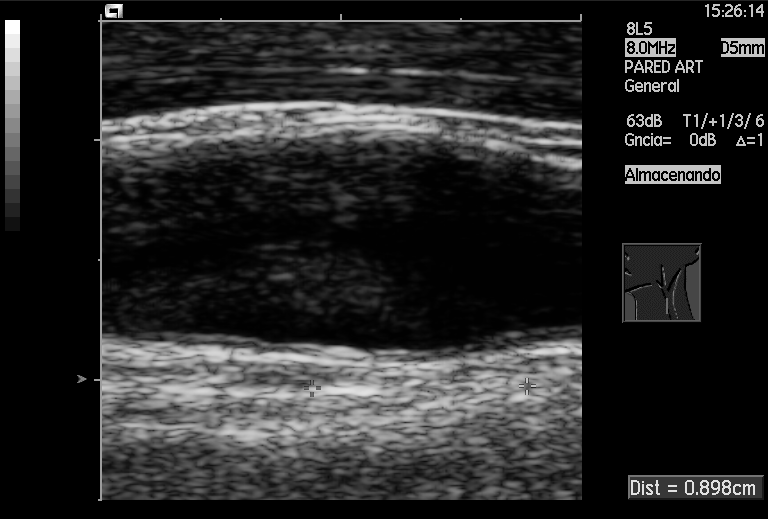
This is a 2D ultrasound frame. Does it show fetal abdomen, fetal brain, fetal femur, fetal thorax, maternal cervix, or other? If it's fetal brain and one of the three standard brain planes (trans-thalamic, trans-cerebellum, trans-ventricular), name which.

Other